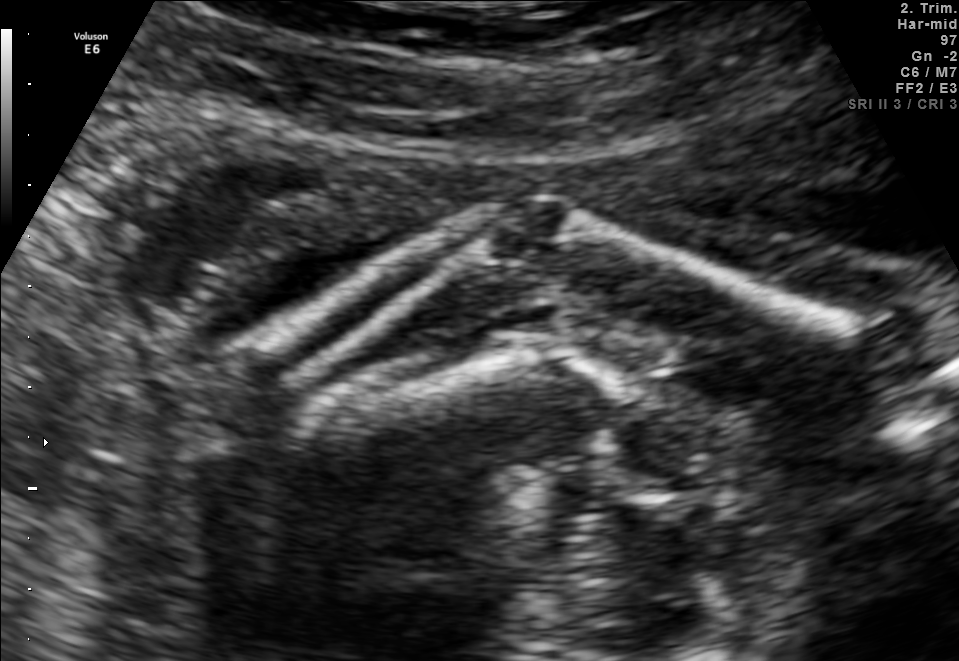
Identify the standard plane in this ultrasound image: fetal abdomen, fetal brain, fetal femur, fetal thorax, maternal cervix, or other. If it's fetal brain and one of the three standard brain planes (trans-thalamic, trans-cerebellum, trans-ventricular), name which.

Fetal femur